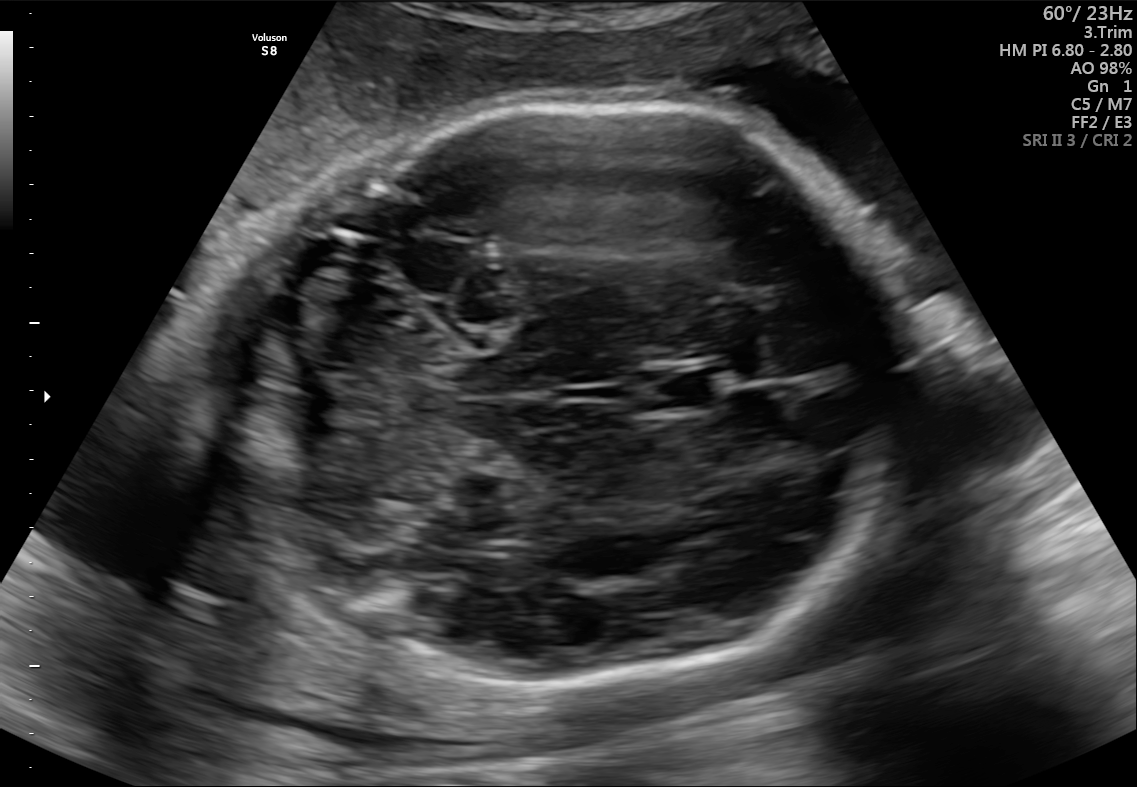
In this fetal brain, trans-cerebellum plane, give the bounding box of the fetal head.

[198,105,906,687]